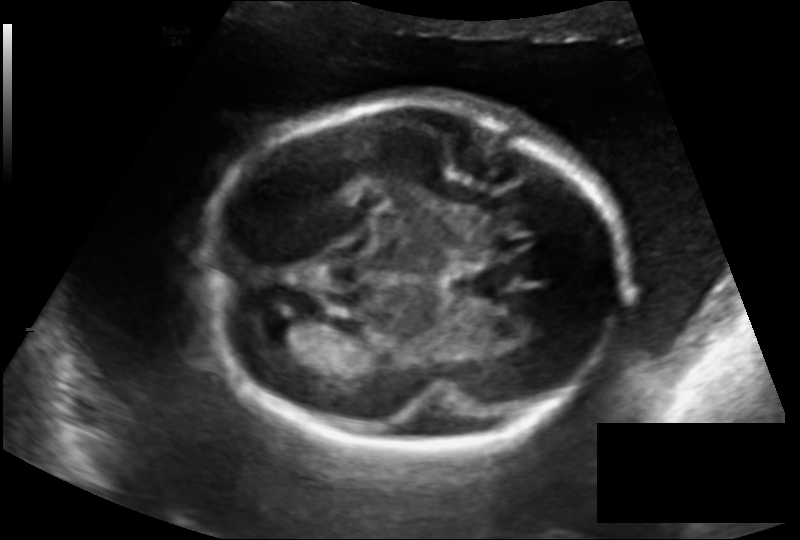
In this fetal head ultrasound, give bounding boxes for the head outline, cavum septum pellucidum (CSP), and lateral ventricle (LV), where visible. Image width: 129.7 mm.

Head: [207,97,620,454]
Lateral ventricle: [246,302,302,351]